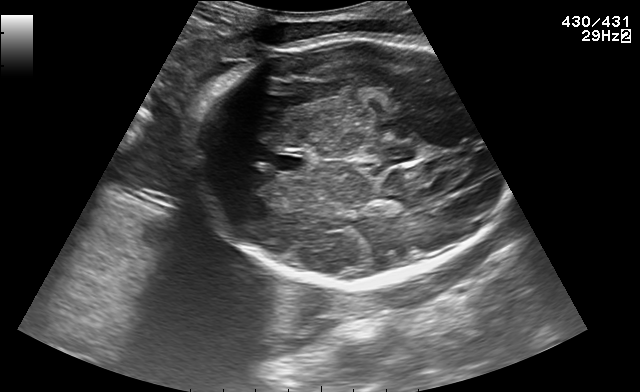
Fetal brain, trans-thalamic plane. Locate the cavum septum pellucidum (CSP) and lateral ventricle (LV), if visible. Give bounding boxes as [x1,y1,x2,y2].

CSP: [272,151,307,171]